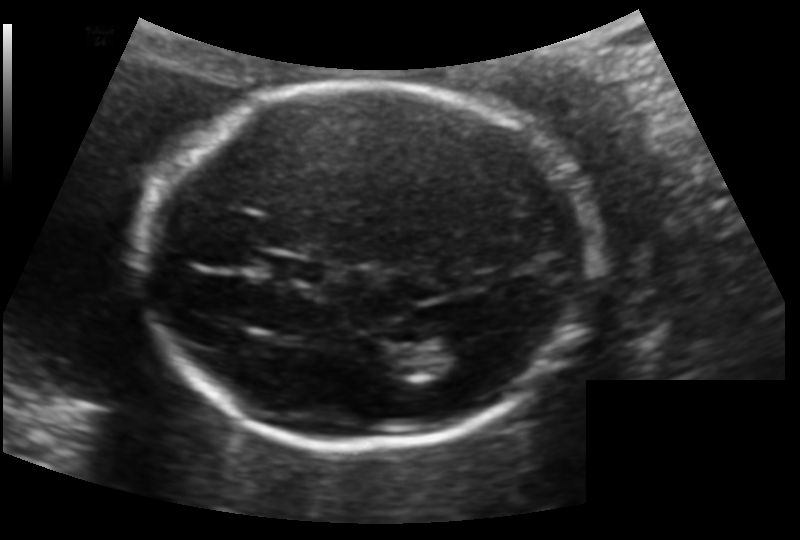
In this fetal head ultrasound, give bounding boxes for the head outline, cavum septum pellucidum (CSP), and lateral ventricle (LV), where visible. Image width: 106.4 mm.

Head: [143,83,587,449]
CSP: [263,251,328,290]
Lateral ventricle: [424,329,484,375]